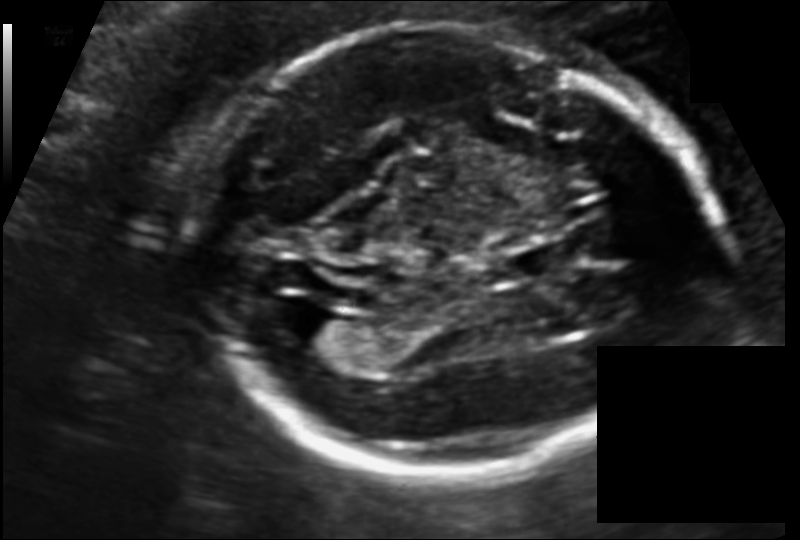
Fetal head ultrasound. Image width: 94.5 mm. Where is the cavum septum pellucidum?

CSP bounding box: [507,238,576,285]